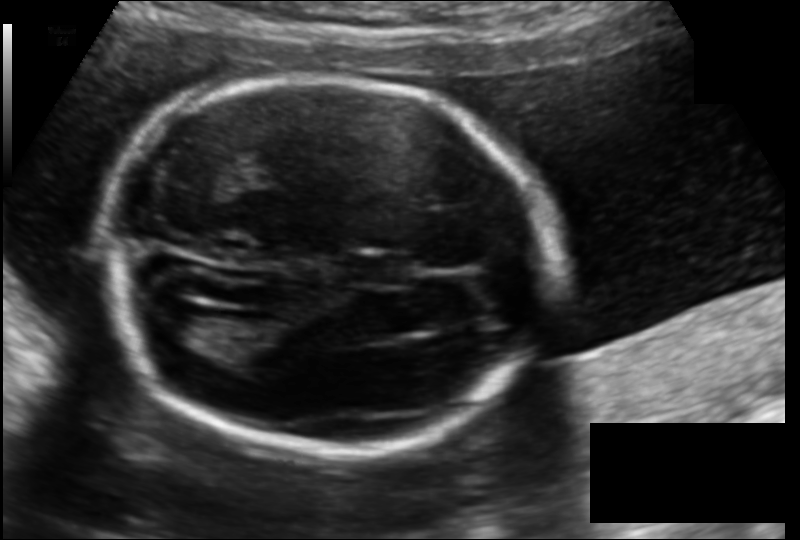
Fetal head ultrasound. Image width: 107.8 mm. Give [x1,y1,x2,y2] bounding boxes for each visible structure among: fetal head, CSP, LV.

Head: [99,76,549,449]
CSP: [354,256,412,284]
Lateral ventricle: [144,299,215,354]